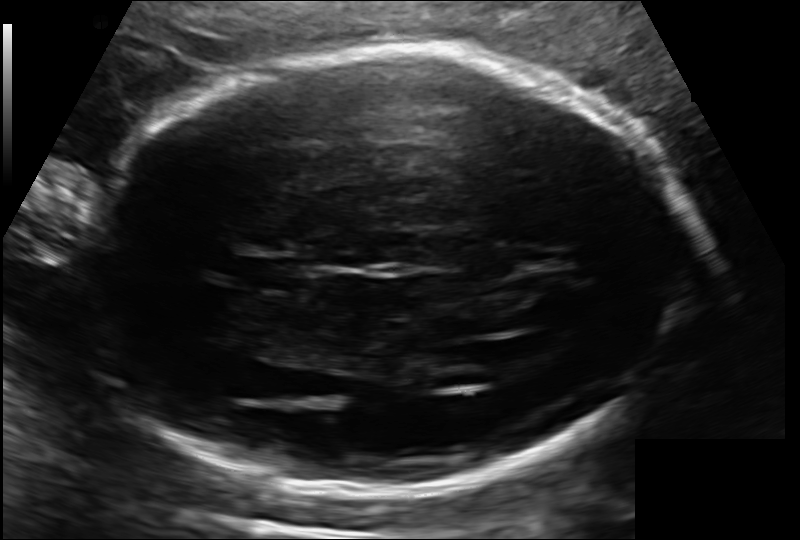
Fetal head ultrasound. Image width: 114.4 mm. Locate the fetal head and, if visible, the cavum septum pellucidum (CSP) and lateral ventricle (LV). Give bounding boxes as [x1,y1,x2,y2].

Head: [79,48,694,495]
CSP: [235,252,306,294]
Lateral ventricle: [507,320,591,381]